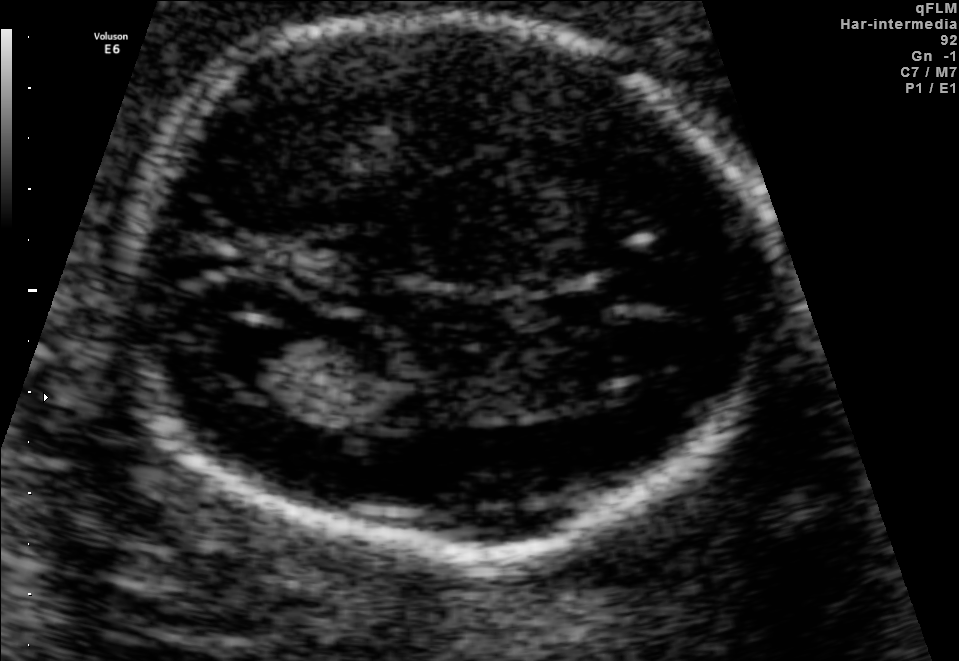
In this fetal brain, trans-ventricular plane, give the bounding box of the lateral ventricle.

[190,307,298,392]